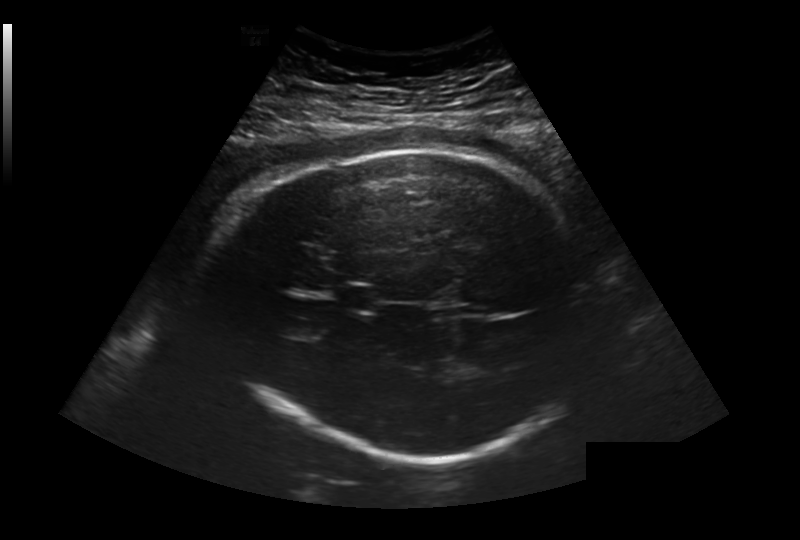
In this fetal head ultrasound, give the bounding box of the cavum septum pellucidum. Image width: 224.9 mm.

[335,282,383,316]